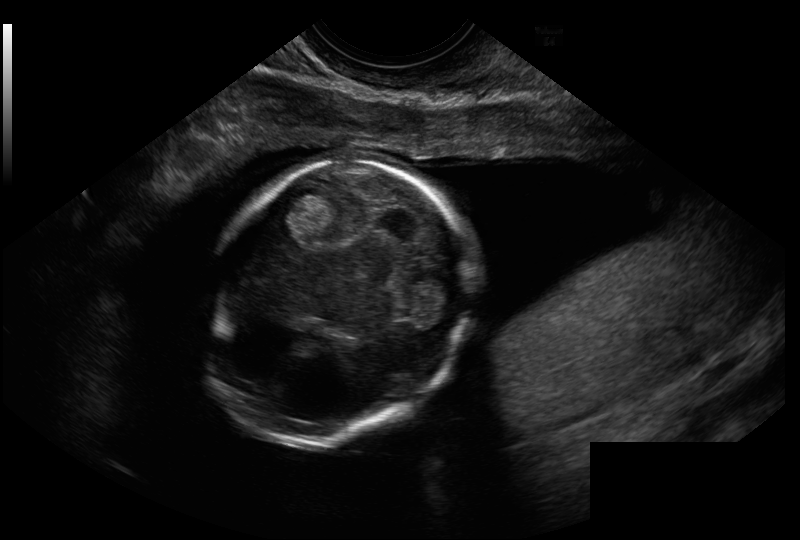
Measure the fetal head circumference shown in this ultrasound image. Image width: 91.5 mm.

Head circumference: 101.2 mm.